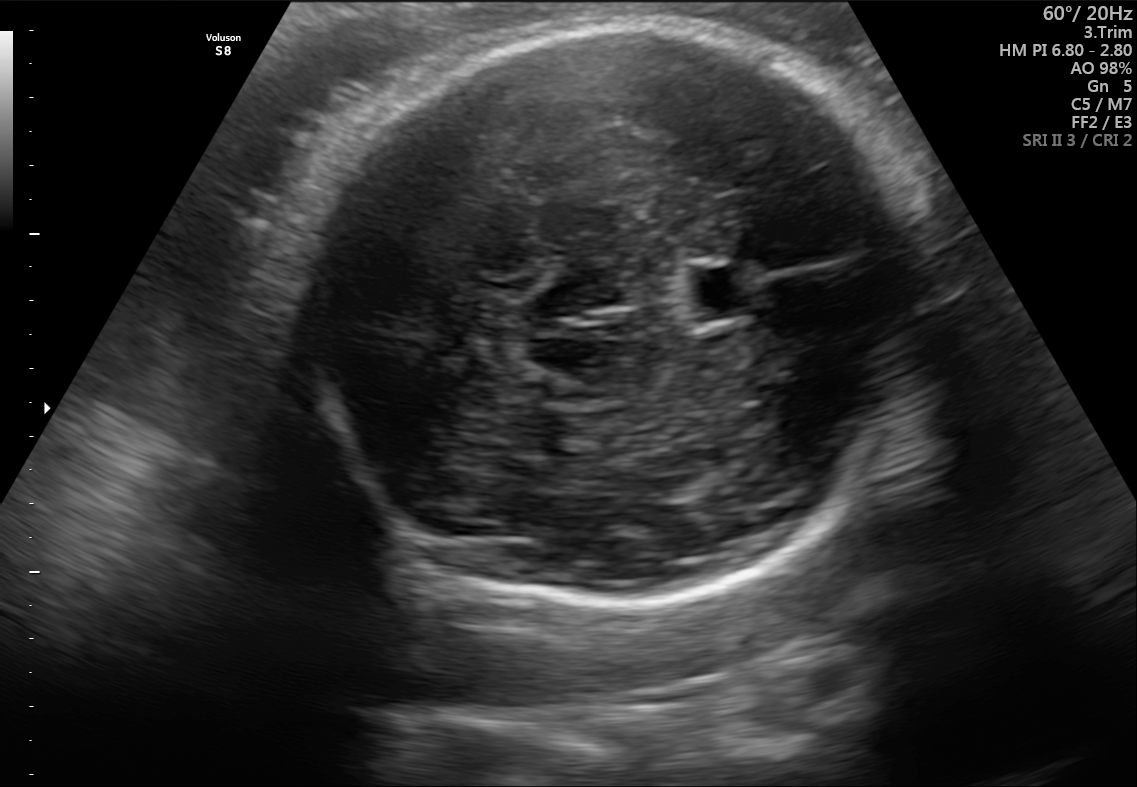
Classify this ultrasound image as one of these — fetal abdomen, fetal brain, fetal femur, fetal thorax, maternal cervix, or other. If it's fetal brain and one of the three standard brain planes (trans-thalamic, trans-cerebellum, trans-ventricular), name which.

Fetal brain (trans-thalamic plane)